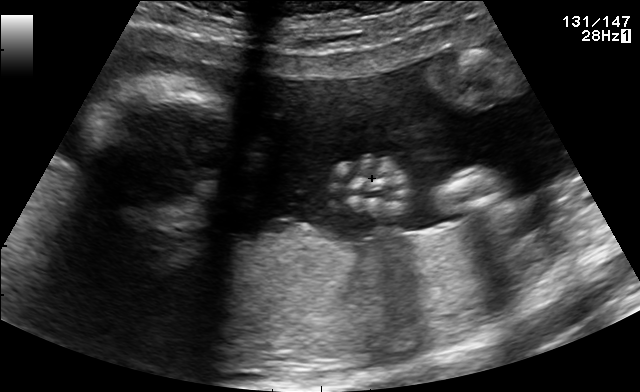
Classify this ultrasound image as one of these — fetal abdomen, fetal brain, fetal femur, fetal thorax, maternal cervix, or other. If it's fetal brain and one of the three standard brain planes (trans-thalamic, trans-cerebellum, trans-ventricular), name which.

Other